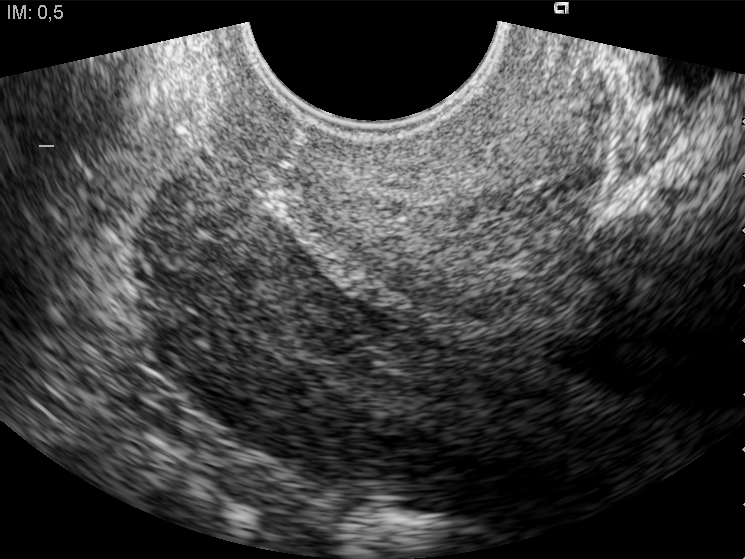
Which standard ultrasound plane is shown: fetal abdomen, fetal brain, fetal femur, fetal thorax, maternal cervix, or other? If it's fetal brain and one of the three standard brain planes (trans-thalamic, trans-cerebellum, trans-ventricular), name which.

Maternal cervix